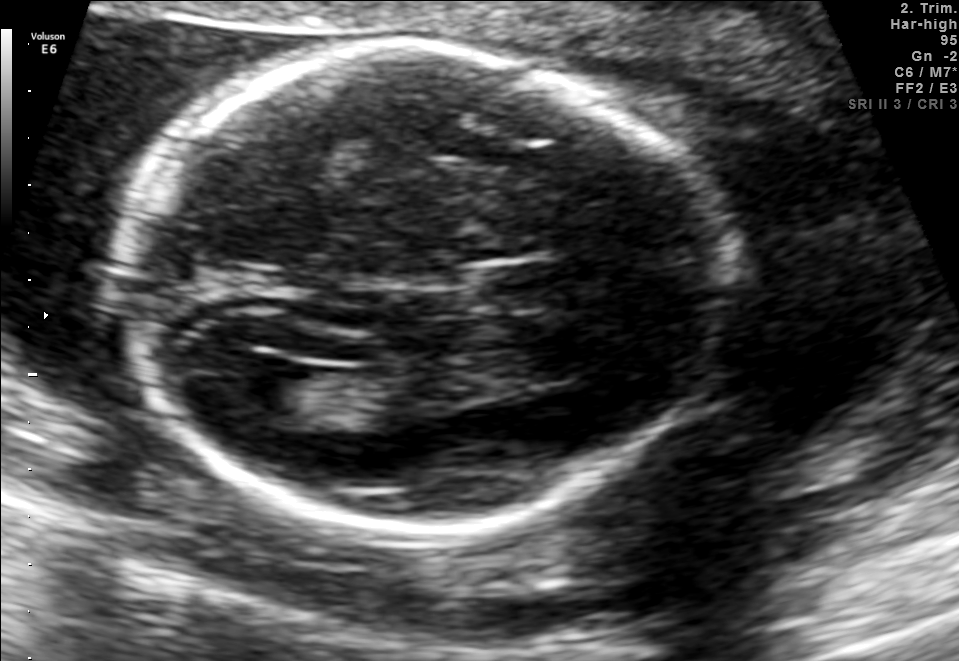
Fetal brain, trans-ventricular plane. Where is the cavum septum pellucidum?

CSP bounding box: [480,261,553,310]